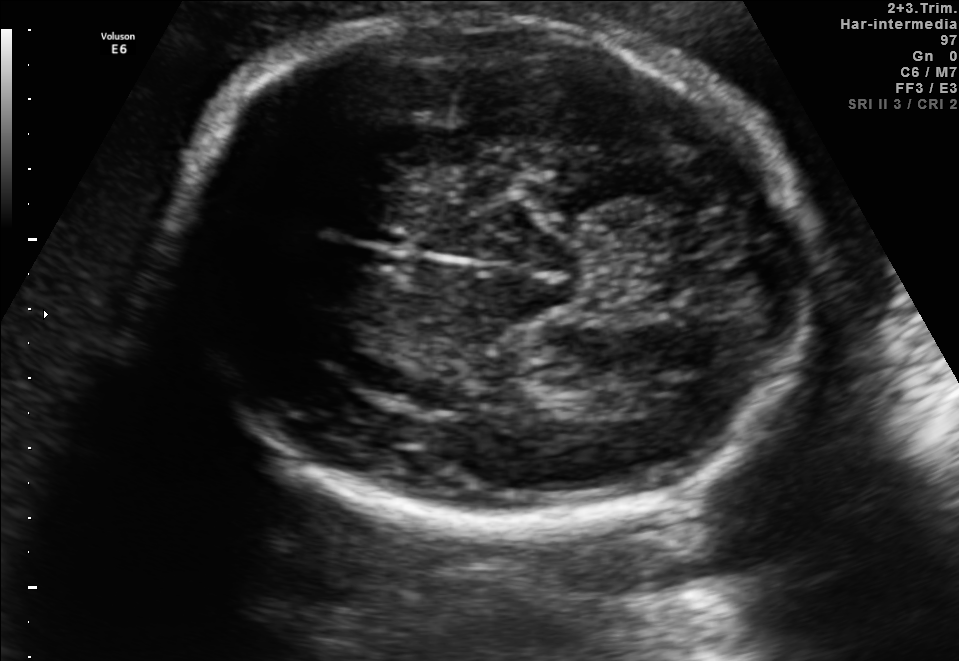
Classify this ultrasound image as one of these — fetal abdomen, fetal brain, fetal femur, fetal thorax, maternal cervix, or other. If it's fetal brain and one of the three standard brain planes (trans-thalamic, trans-cerebellum, trans-ventricular), name which.

Fetal brain (trans-thalamic plane)